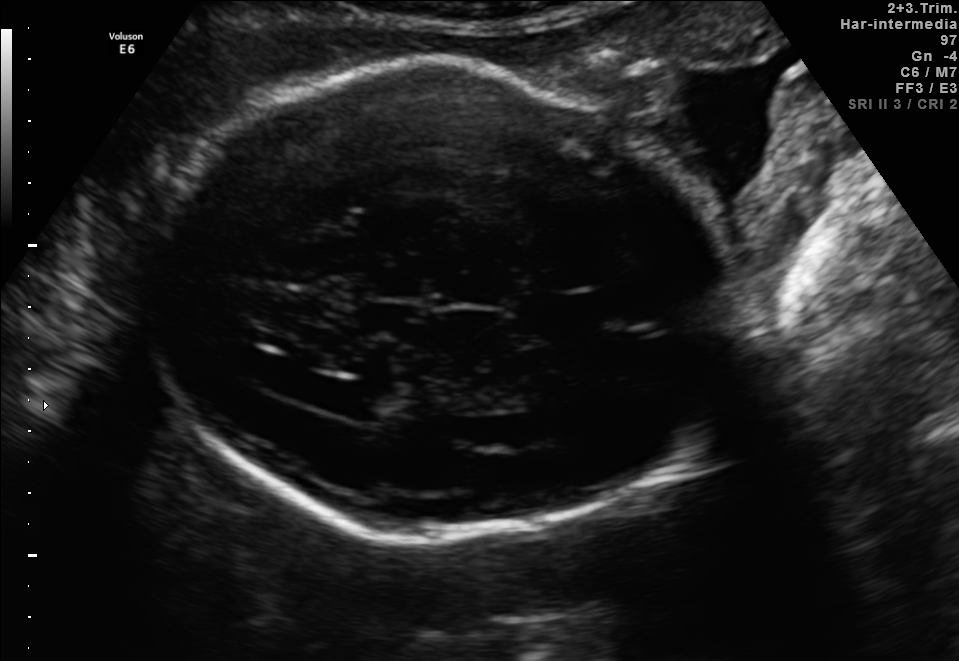
Fetal brain, trans-ventricular plane. Locate the fetal head.

Head: [125,53,758,554]